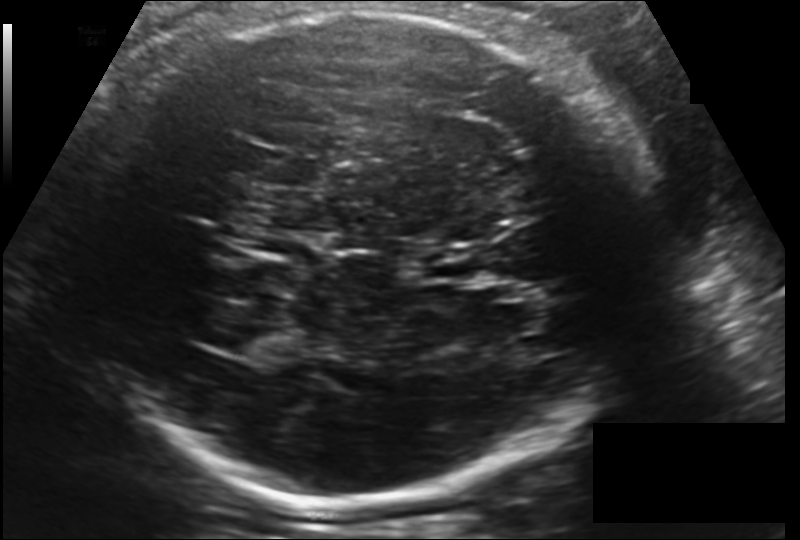
Fetal head ultrasound. Image width: 145.0 mm. Locate the fetal head.

Head: [86,8,642,506]